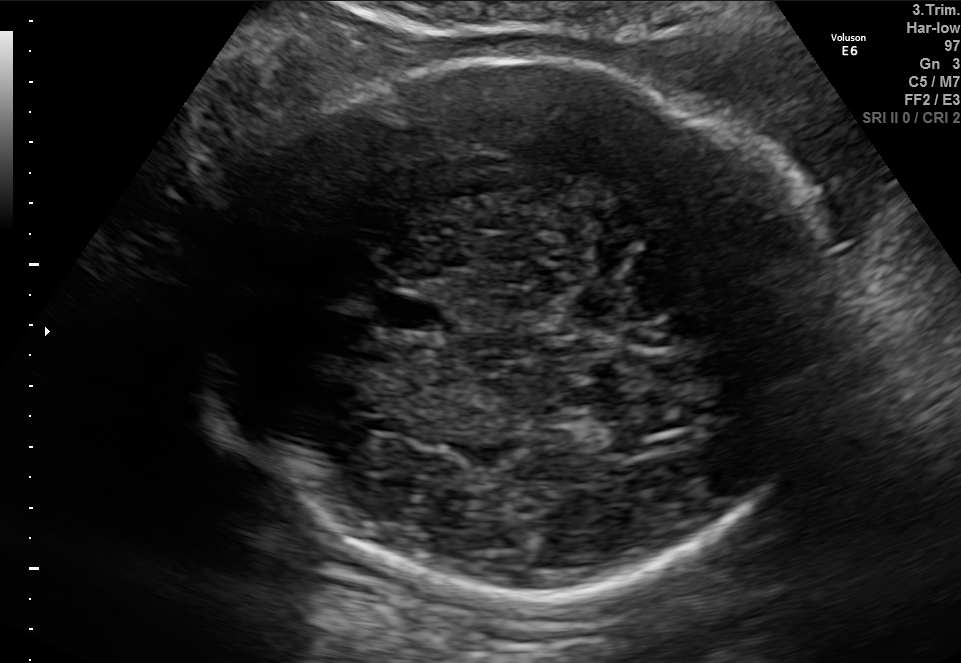
Fetal brain, trans-thalamic plane. Where is the fetal head?

Head bounding box: [197,56,838,593]